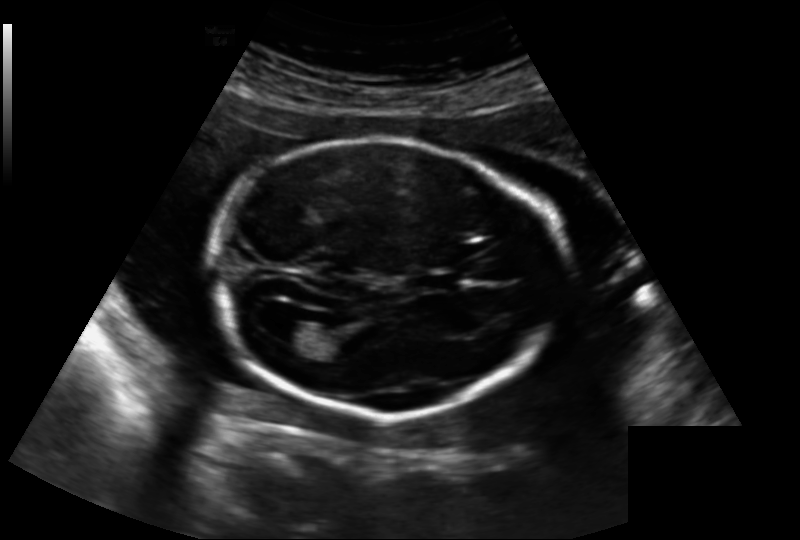
Fetal head ultrasound. Image width: 150.3 mm. Where is the fetal head?

Head bounding box: [210,139,563,416]